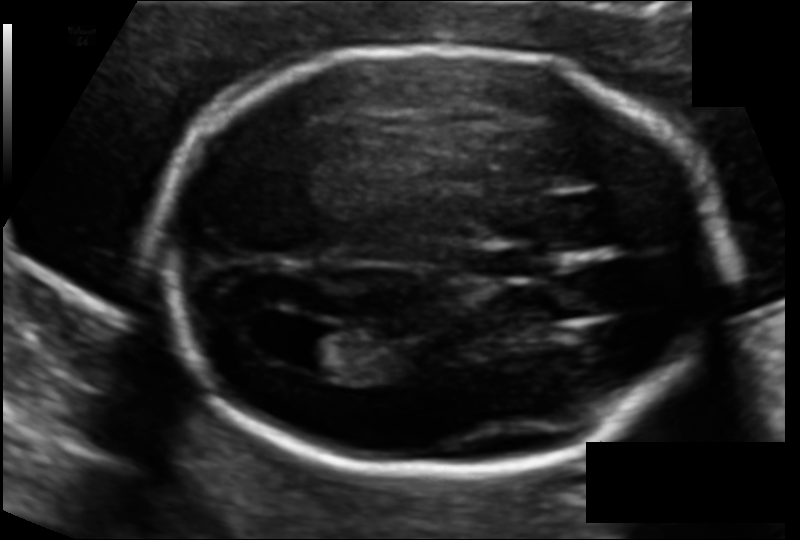
What is the fetal head circumference? Image width is 89.4 mm.

178.2 mm